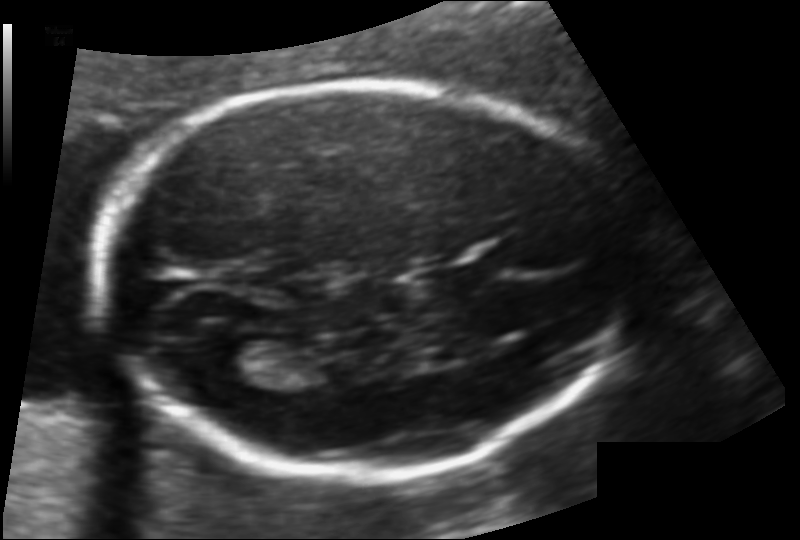
Fetal head ultrasound. Image width: 93.3 mm. Locate the fetal head and, if visible, the cavum septum pellucidum (CSP) and lateral ventricle (LV). Give bounding boxes as [x1,y1,x2,y2].

Head: [98,81,621,477]
CSP: [430,258,490,301]
Lateral ventricle: [200,339,280,379]